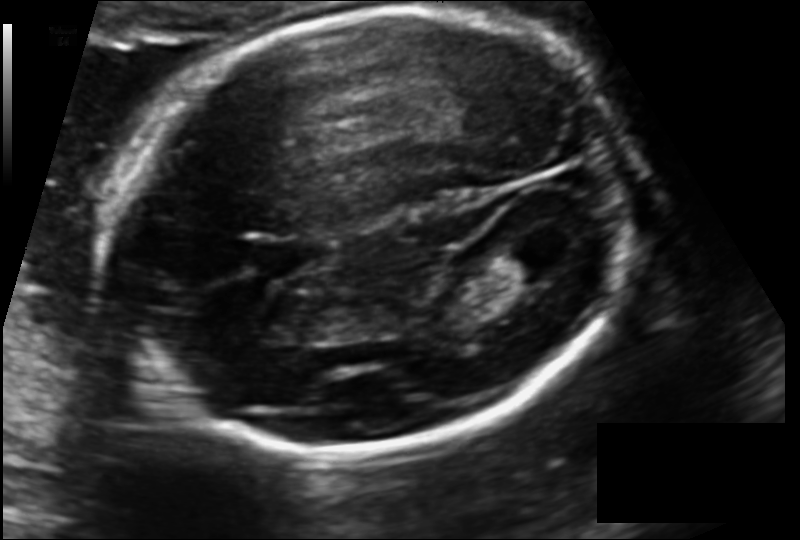
What is the fetal head circumference? Image width is 105.5 mm.

204.9 mm